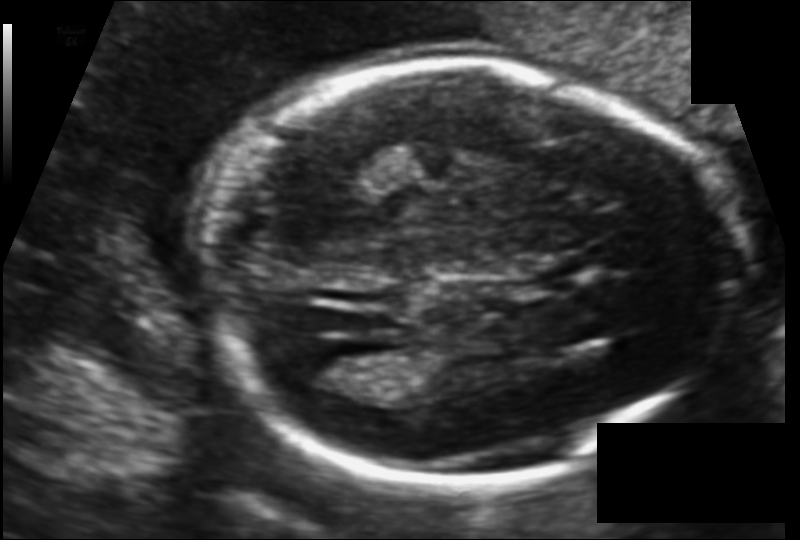
Fetal head ultrasound. Image width: 93.1 mm. Locate the lateral ventricle.

Lateral ventricle: [289,342,376,396]